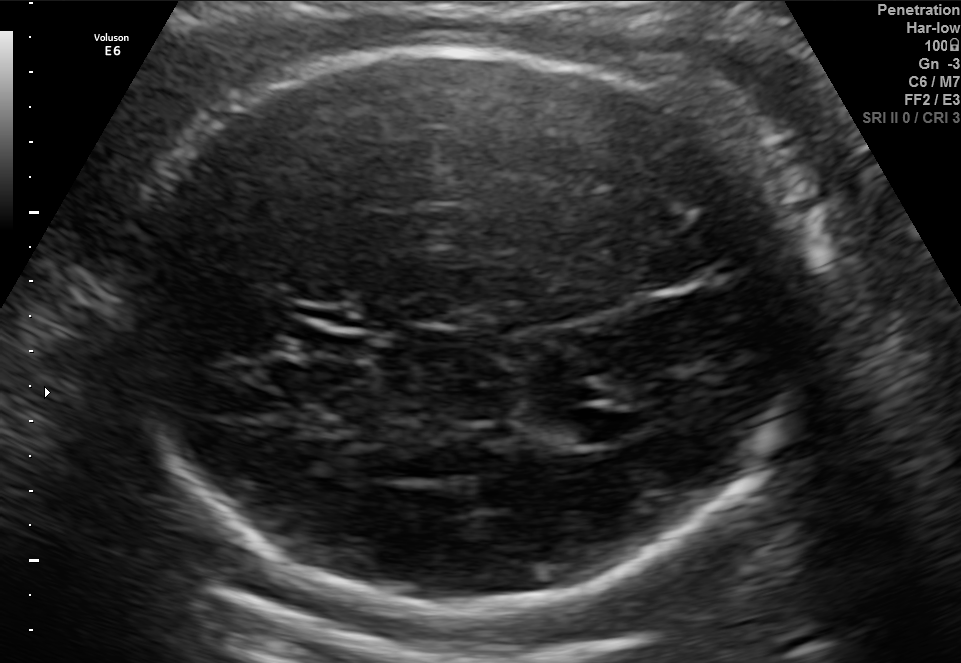
Fetal brain, trans-ventricular plane. Locate the lateral ventricle.

Lateral ventricle: [556,404,626,446]